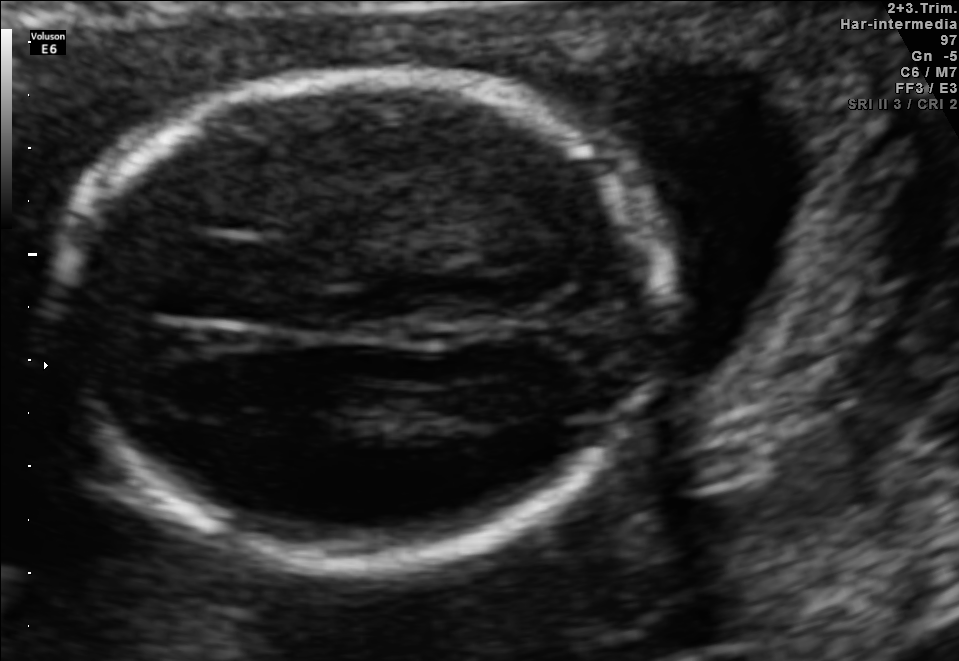
In this fetal brain, trans-thalamic plane, give bounding boxes for the head outline, cavum septum pellucidum (CSP), and lateral ventricle (LV), where visible.

Head: [57,77,662,556]